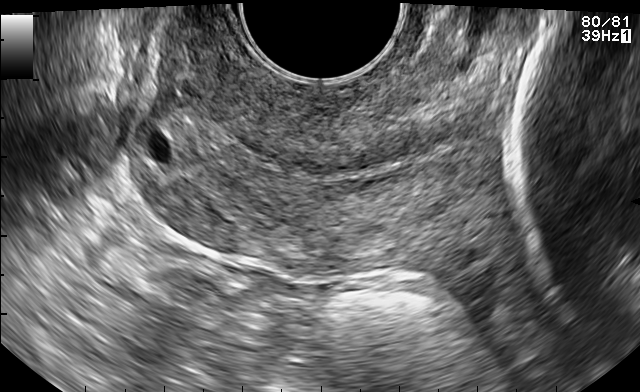
Identify the standard plane in this ultrasound image: fetal abdomen, fetal brain, fetal femur, fetal thorax, maternal cervix, or other. If it's fetal brain and one of the three standard brain planes (trans-thalamic, trans-cerebellum, trans-ventricular), name which.

Maternal cervix